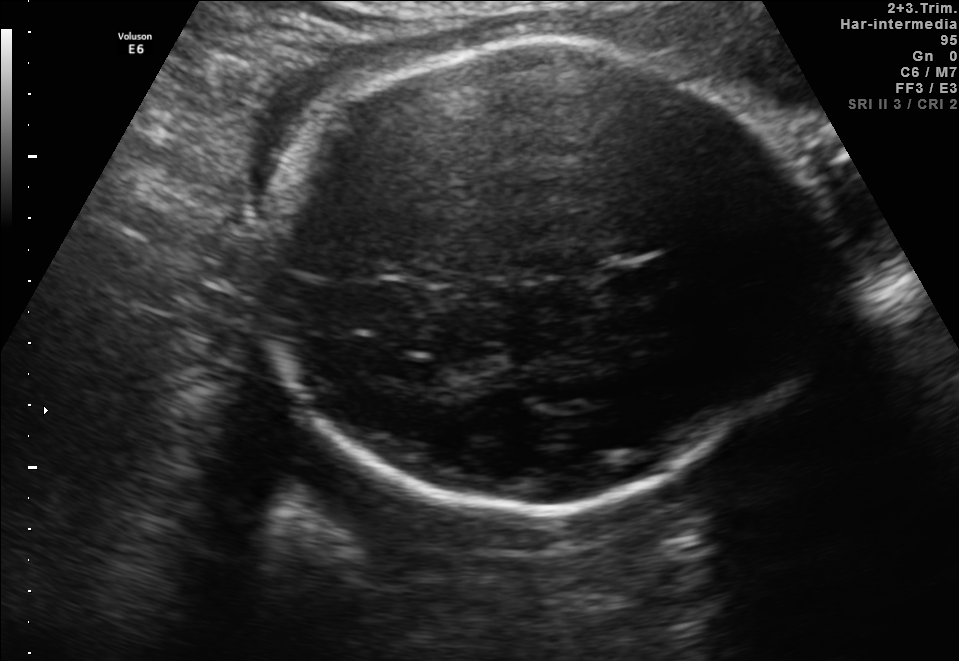
Fetal brain, trans-thalamic plane. Locate the fetal head and, if visible, the cavum septum pellucidum (CSP) and lateral ventricle (LV). Give bounding boxes as [x1,y1,x2,y2].

Head: [247,39,820,514]
CSP: [607,255,675,300]